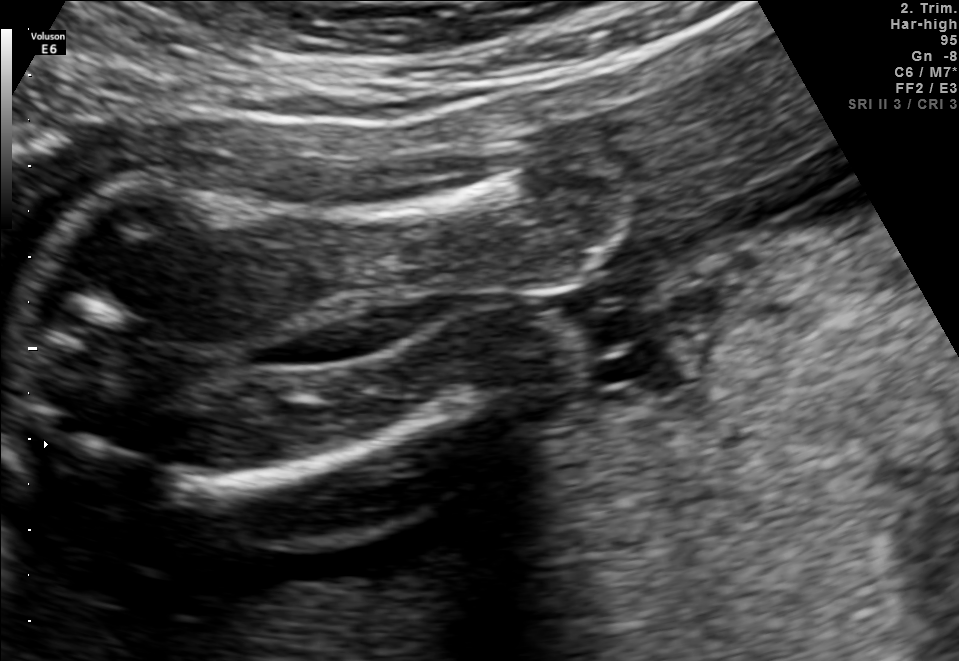
Classify this ultrasound image as one of these — fetal abdomen, fetal brain, fetal femur, fetal thorax, maternal cervix, or other. If it's fetal brain and one of the three standard brain planes (trans-thalamic, trans-cerebellum, trans-ventricular), name which.

Fetal femur